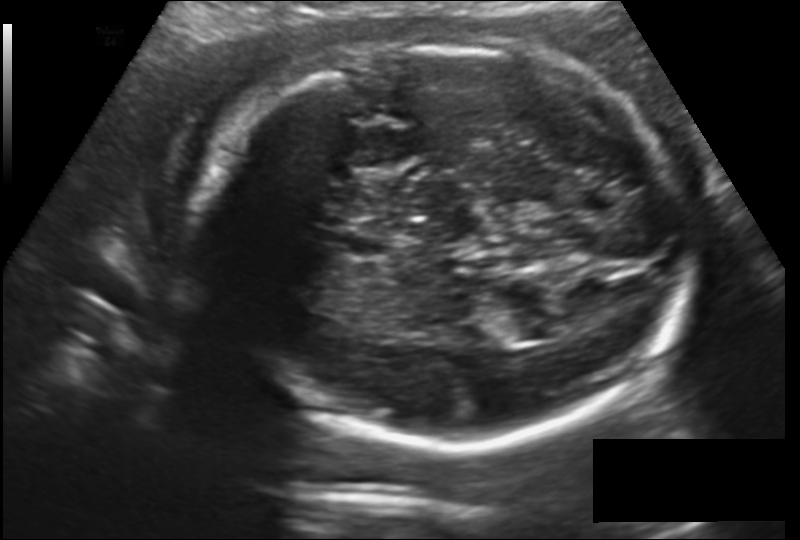
Fetal head ultrasound. Image width: 142.0 mm. Where is the fetal head?

Head bounding box: [195,47,697,445]